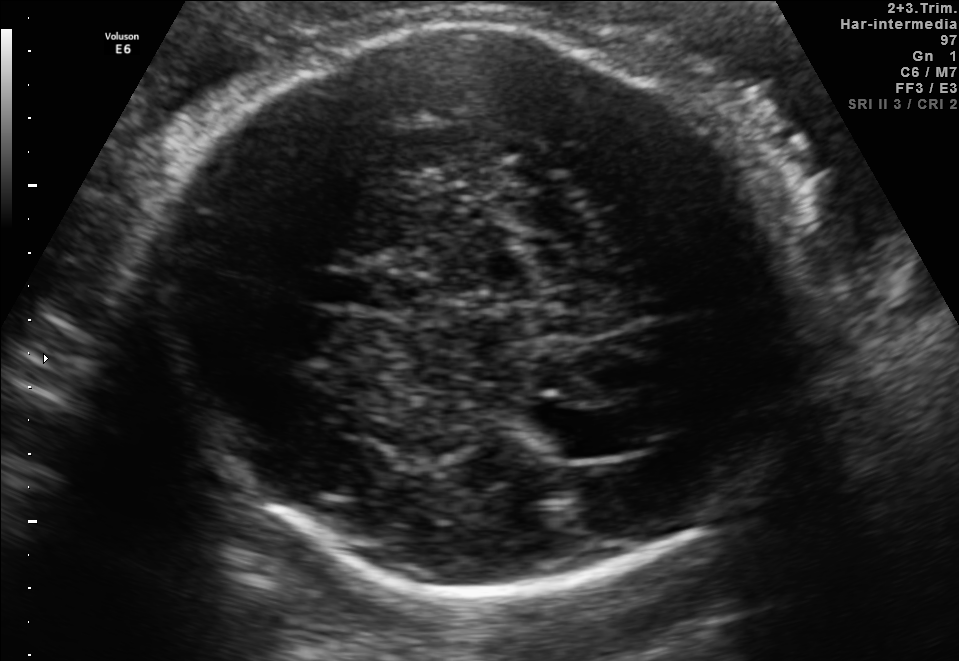
In this fetal brain, trans-thalamic plane, give bounding boxes for the head outline, cavum septum pellucidum (CSP), and lateral ventricle (LV), where visible.

Head: [148,20,831,591]
CSP: [318,268,403,313]
Lateral ventricle: [537,405,631,463]